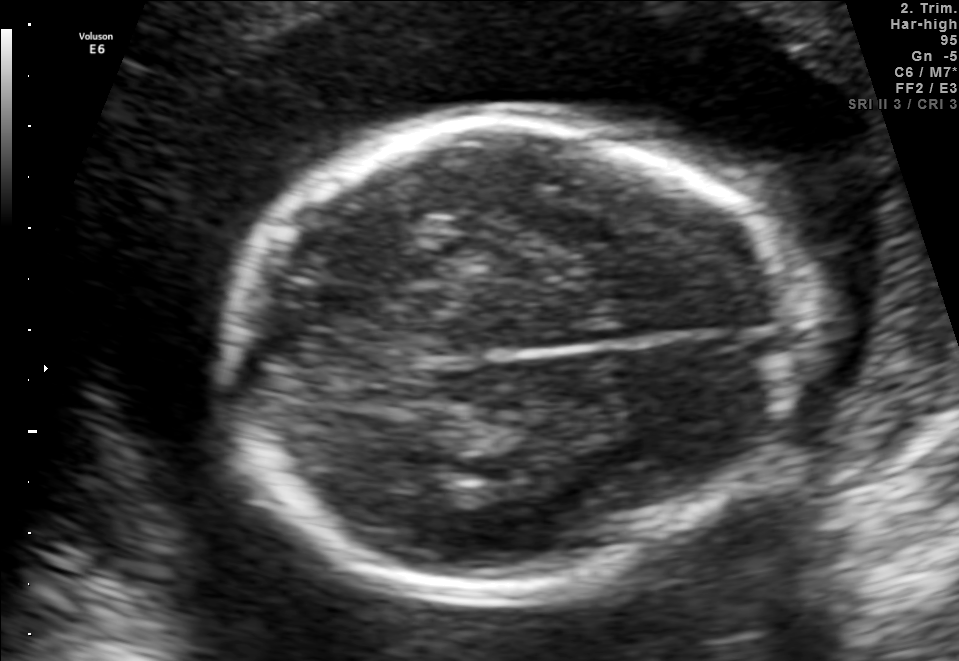
Fetal brain, trans-thalamic plane. Where is the fetal head?

Head bounding box: [218,118,803,595]